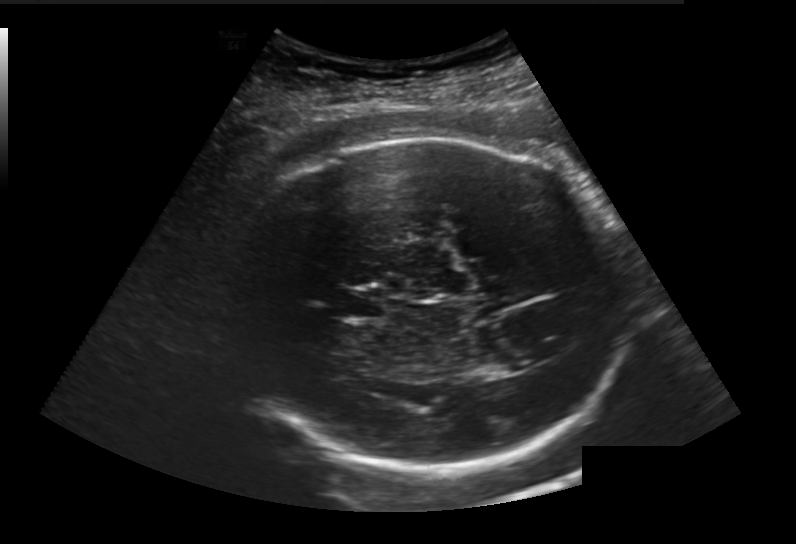
Estimate the fetal head circumference from this 2D ultrasound.

Head circumference: 277.4 mm (image width 187.6 mm).